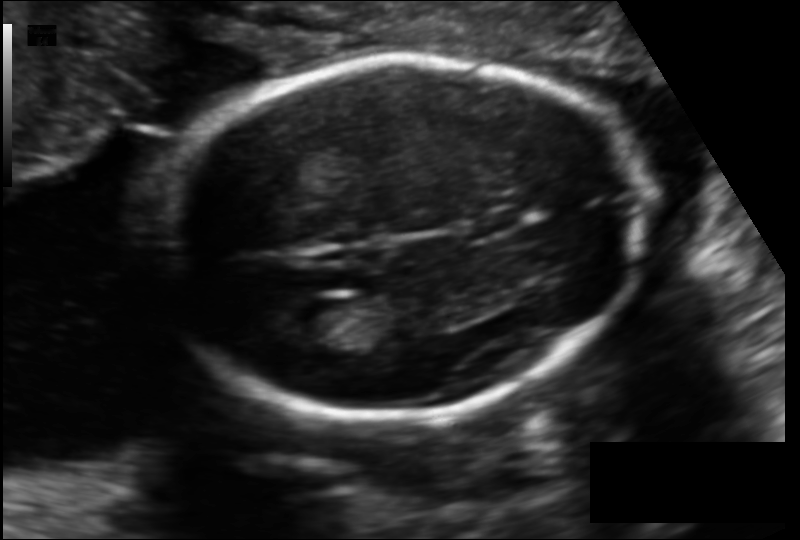
Estimate the fetal head circumference from this 2D ultrasound.

Head circumference: 176.3 mm (image width 102.8 mm).